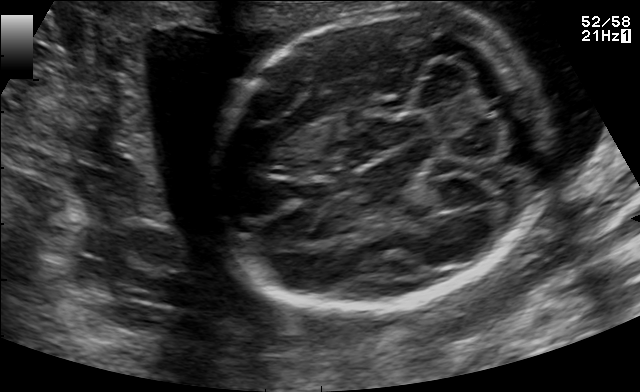
Fetal brain, trans-cerebellum plane. Where is the cavum septum pellucidum?

CSP bounding box: [291,175,340,211]